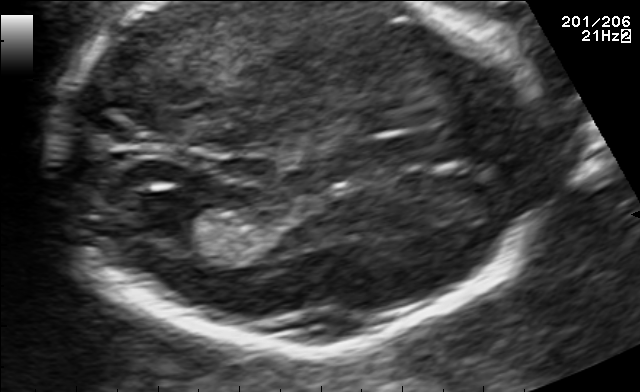
Fetal brain, trans-thalamic plane. Where is the lateral ventricle?

Lateral ventricle bounding box: [135,197,219,247]